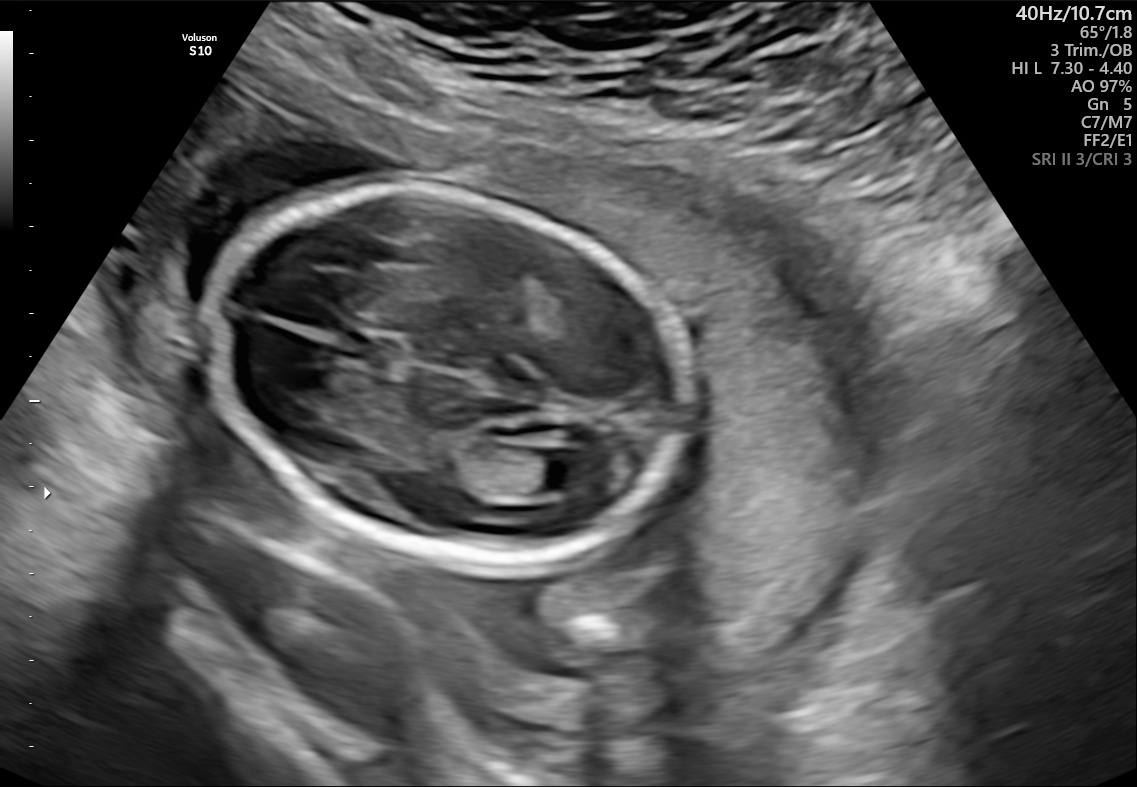
Identify the standard plane in this ultrasound image: fetal abdomen, fetal brain, fetal femur, fetal thorax, maternal cervix, or other. If it's fetal brain and one of the three standard brain planes (trans-thalamic, trans-cerebellum, trans-ventricular), name which.

Fetal brain (trans-ventricular plane)